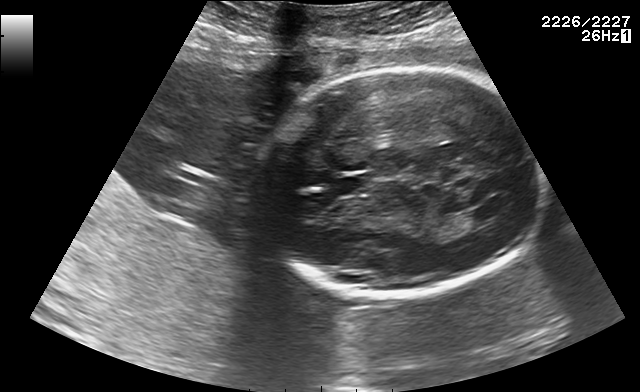
In this fetal brain, trans-ventricular plane, give the bounding box of the cavum septum pellucidum.

[323,173,374,197]